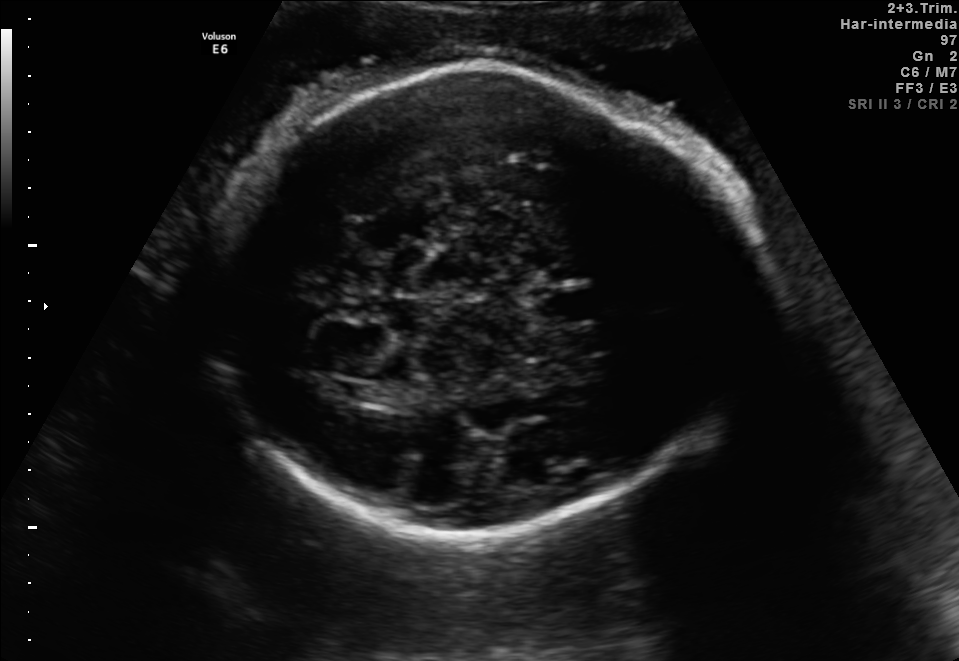
Fetal brain, trans-thalamic plane. Locate the fetal head and, if visible, the cavum septum pellucidum (CSP) and lateral ventricle (LV). Give bounding boxes as [x1,y1,x2,y2].

Head: [207,65,764,534]
CSP: [532,284,604,326]
Lateral ventricle: [331,378,403,409]